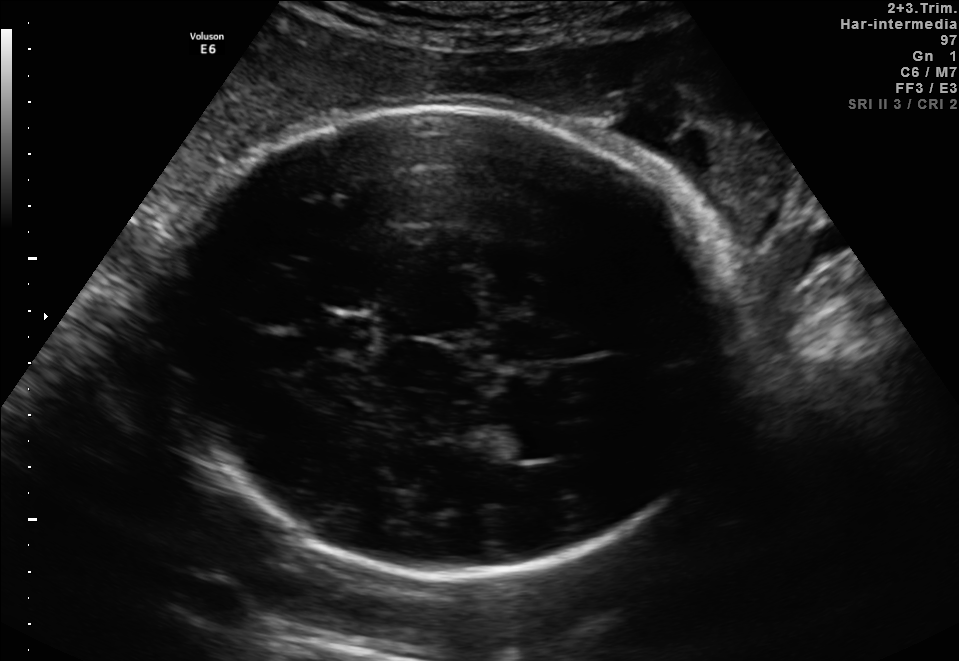
In this fetal brain, trans-thalamic plane, give the bounding box of the lateral ventricle.

[471,416,571,465]